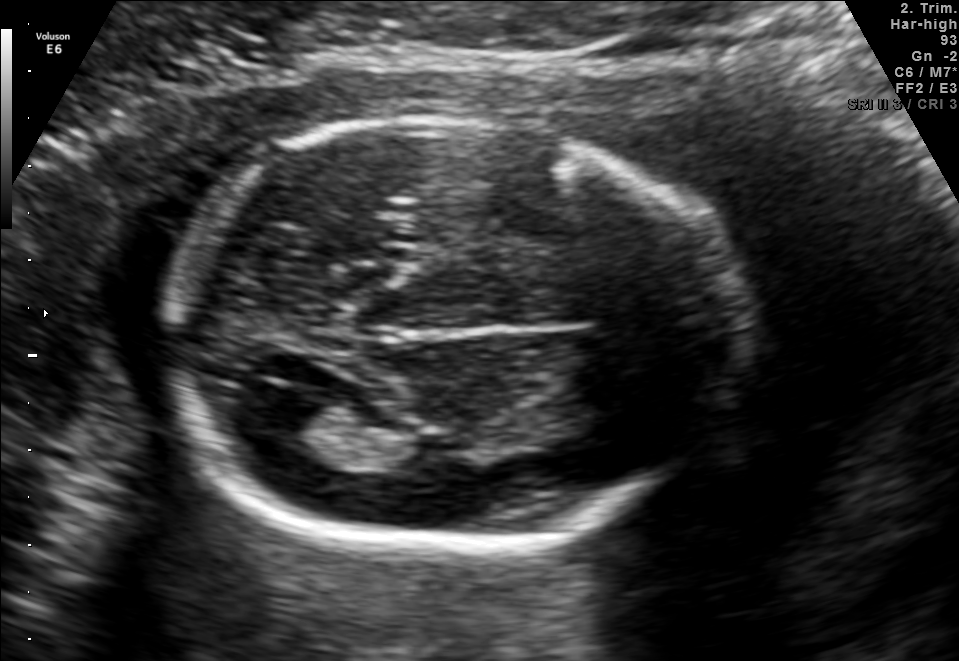
Fetal brain, trans-ventricular plane. Locate the lateral ventricle.

Lateral ventricle: [247,381,328,446]